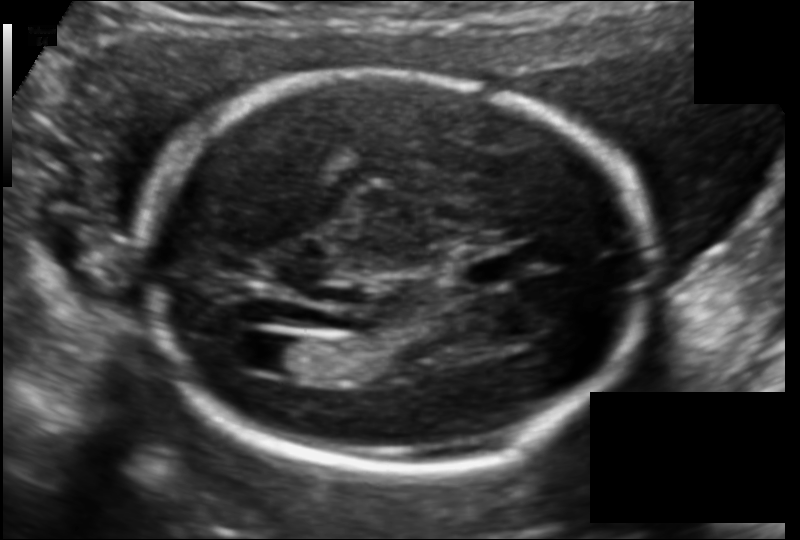
In this fetal head ultrasound, give the bounding box of the fetal head. Image width: 97.5 mm.

[143,73,652,472]